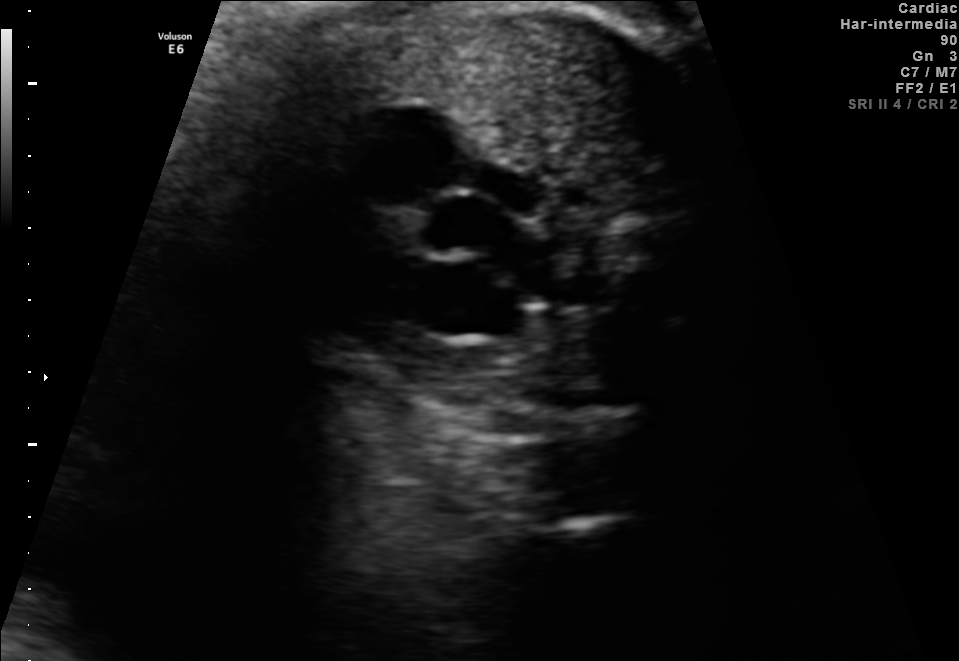
Classify this ultrasound image as one of these — fetal abdomen, fetal brain, fetal femur, fetal thorax, maternal cervix, or other. If it's fetal brain and one of the three standard brain planes (trans-thalamic, trans-cerebellum, trans-ventricular), name which.

Fetal thorax